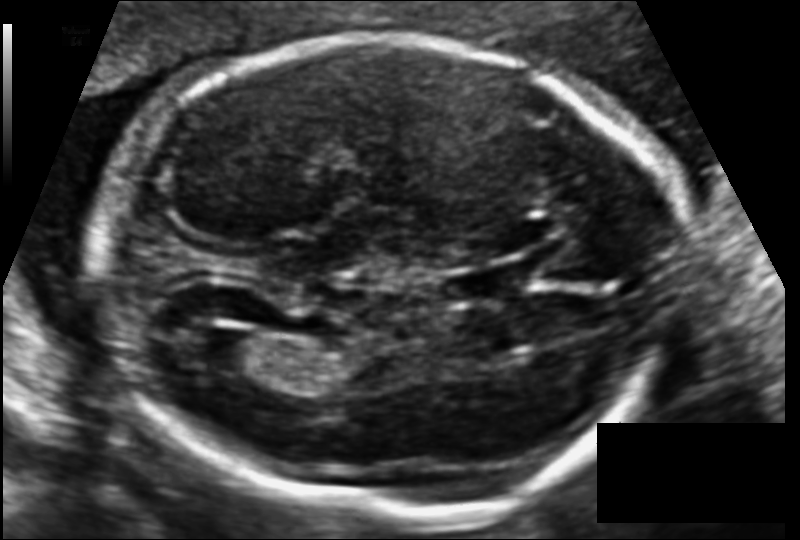
Fetal head ultrasound. Image width: 92.7 mm. Give [x1,y1,x2,y2] bounding boxes for each visible structure among: fetal head, CSP, LV.

Head: [99,36,676,514]
CSP: [434,261,523,313]
Lateral ventricle: [190,325,263,375]